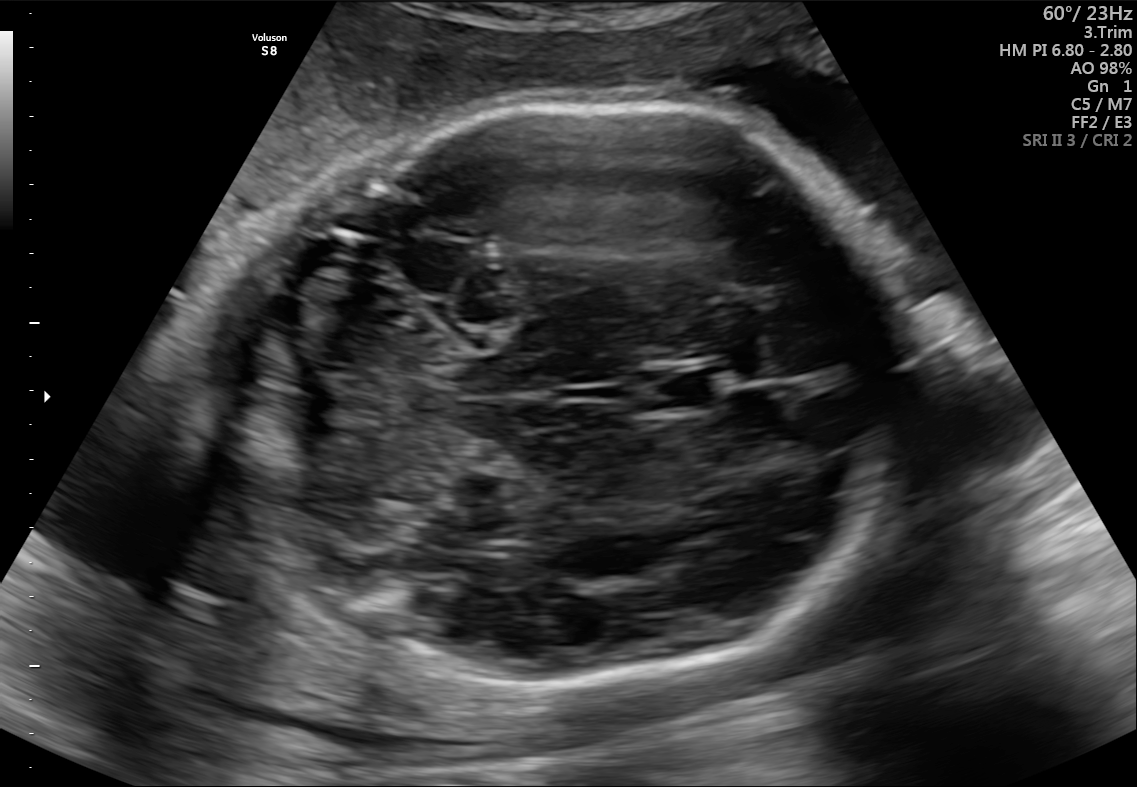
Fetal brain, trans-cerebellum plane. Locate the fetal head and, if visible, the cavum septum pellucidum (CSP) and lateral ventricle (LV). Give bounding boxes as [x1,y1,x2,y2].

Head: [198,105,906,687]
CSP: [634,361,725,419]